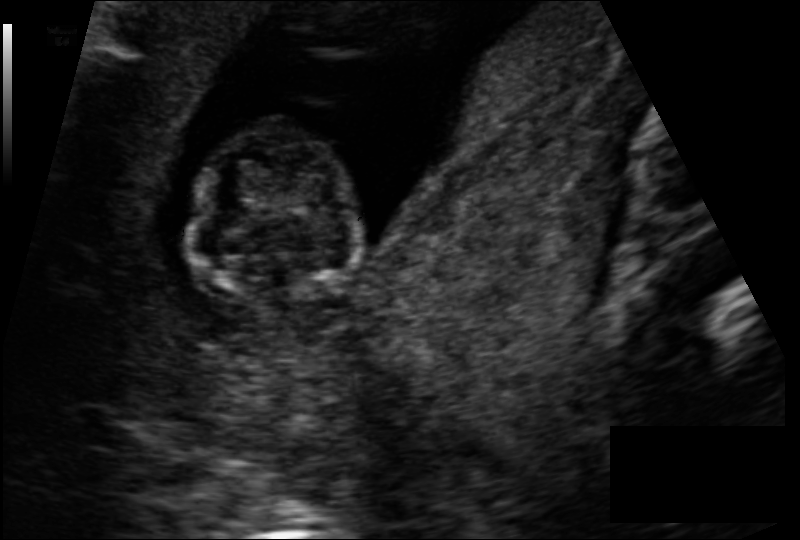
Fetal head ultrasound. Image width: 90.4 mm. Locate the fetal head and, if visible, the cavum septum pellucidum (CSP) and lateral ventricle (LV). Give bounding boxes as [x1,y1,x2,y2].

Head: [194,123,360,305]